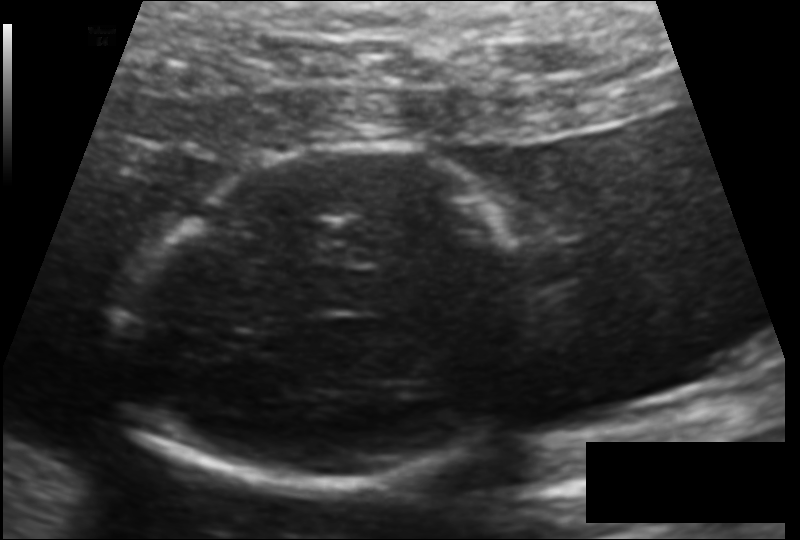
Fetal head ultrasound. Image width: 99.4 mm. Locate the fetal head and, if visible, the cavum septum pellucidum (CSP) and lateral ventricle (LV). Give bounding boxes as [x1,y1,x2,y2].

Head: [126,148,527,490]